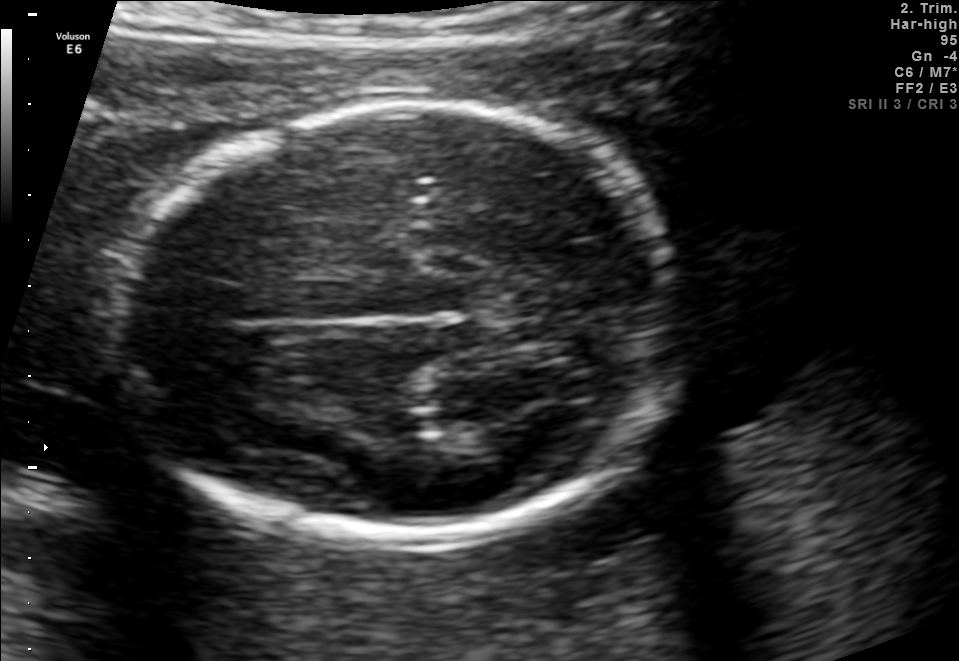
In this fetal brain, trans-thalamic plane, give the bounding box of the fetal head.

[115,107,678,540]